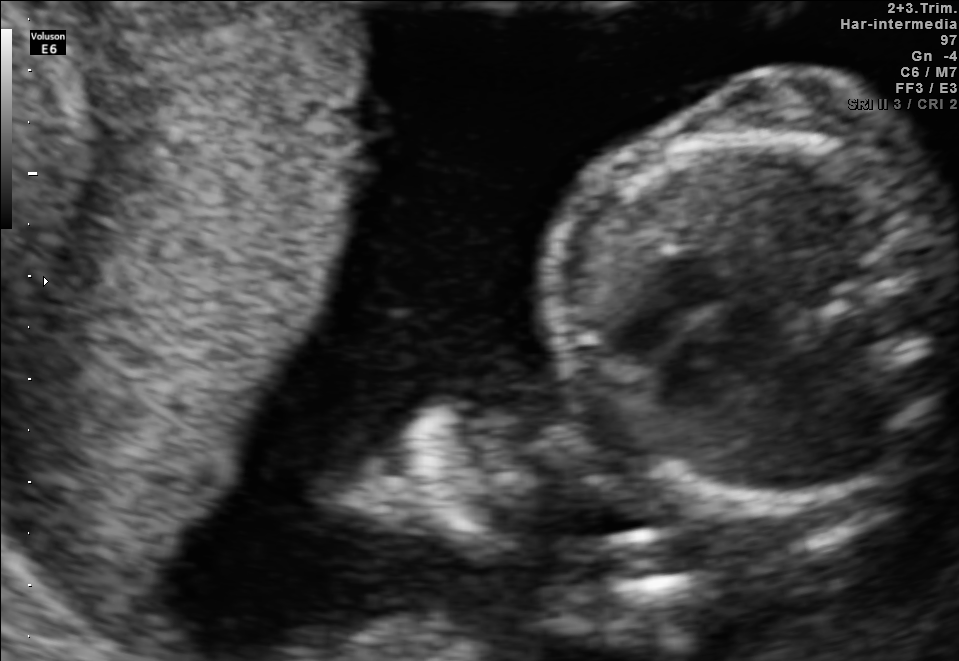
This is a 2D ultrasound frame. Does it show fetal abdomen, fetal brain, fetal femur, fetal thorax, maternal cervix, or other? If it's fetal brain and one of the three standard brain planes (trans-thalamic, trans-cerebellum, trans-ventricular), name which.

Fetal brain (trans-thalamic plane)